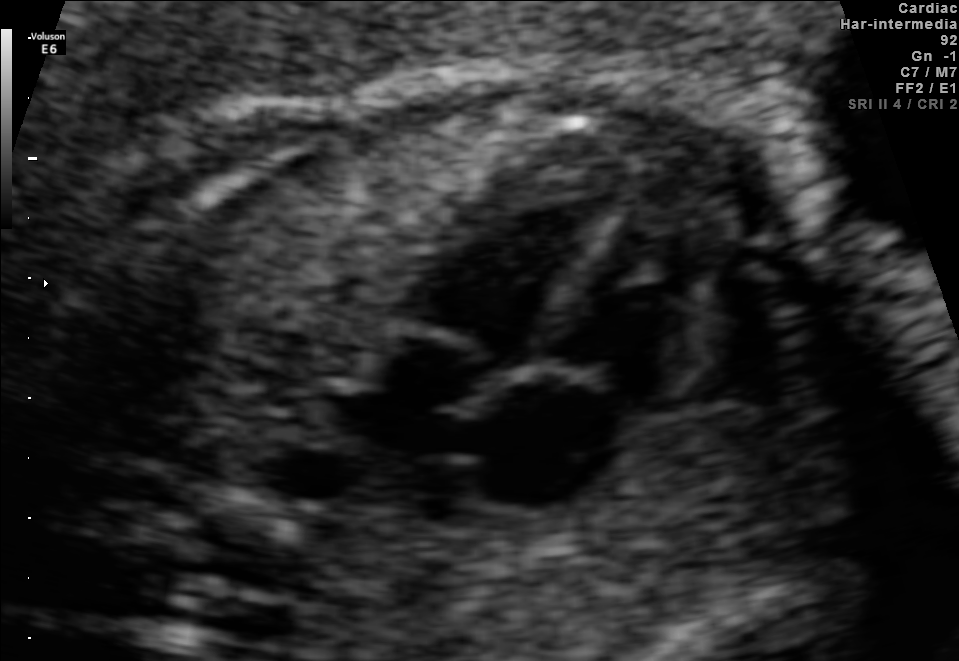
Classify this ultrasound image as one of these — fetal abdomen, fetal brain, fetal femur, fetal thorax, maternal cervix, or other. If it's fetal brain and one of the three standard brain planes (trans-thalamic, trans-cerebellum, trans-ventricular), name which.

Fetal thorax